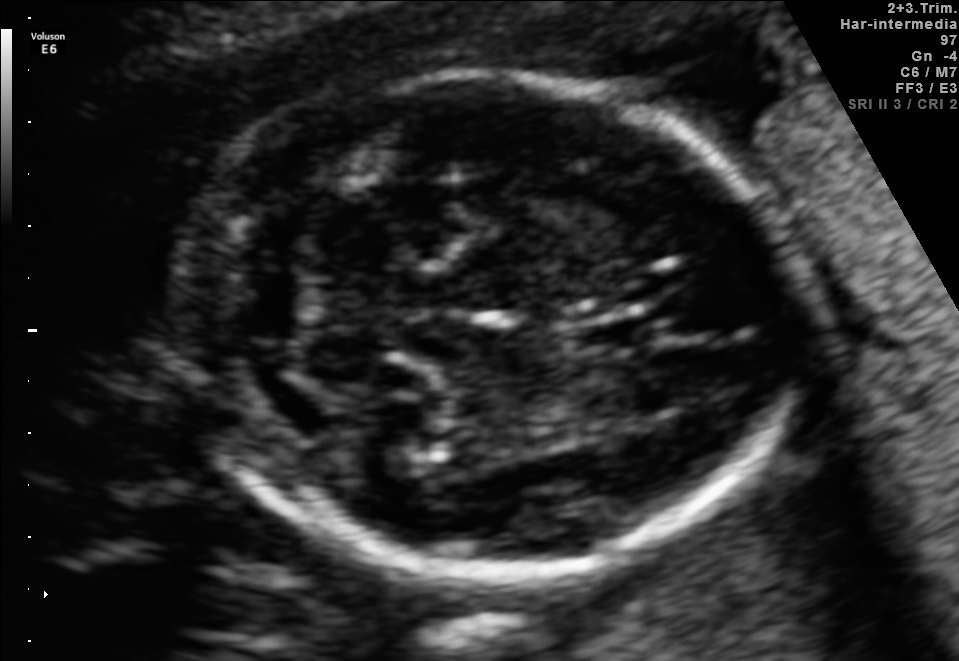
Which standard ultrasound plane is shown: fetal abdomen, fetal brain, fetal femur, fetal thorax, maternal cervix, or other? If it's fetal brain and one of the three standard brain planes (trans-thalamic, trans-cerebellum, trans-ventricular), name which.

Fetal brain (trans-cerebellum plane)